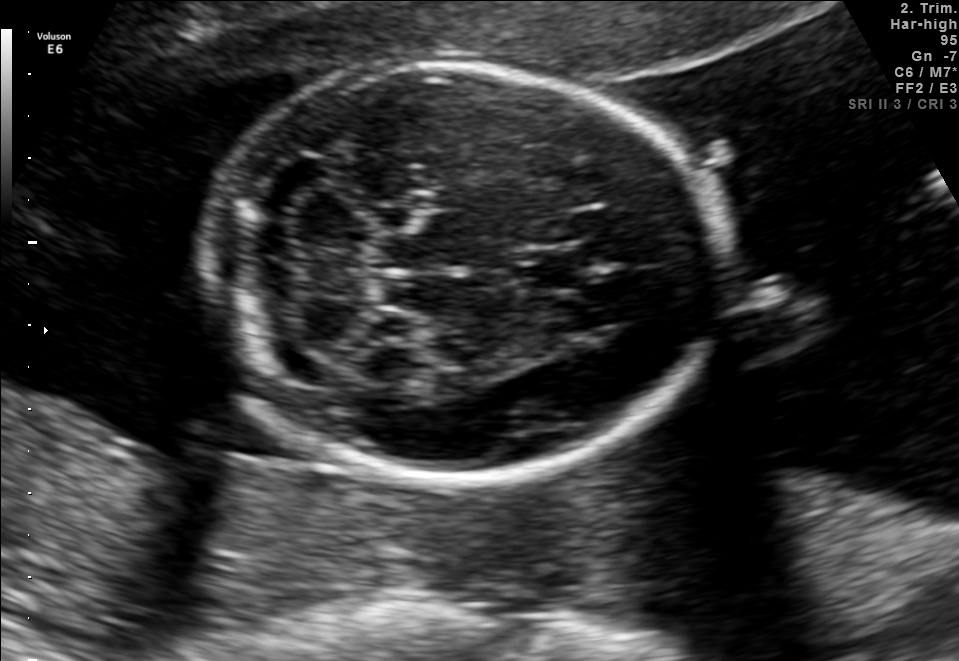
Fetal brain, trans-cerebellum plane. Give [x1,y1,x2,y2] bounding boxes for each visible structure among: fetal head, CSP, LV.

Head: [207,68,724,481]
CSP: [519,245,586,294]